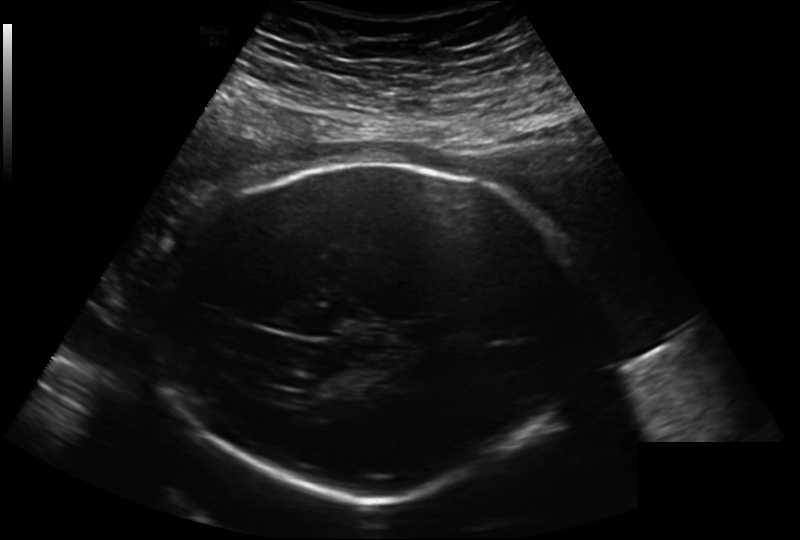
In this fetal head ultrasound, give the bounding box of the fetal head. Image width: 192.6 mm.

[159,163,582,498]